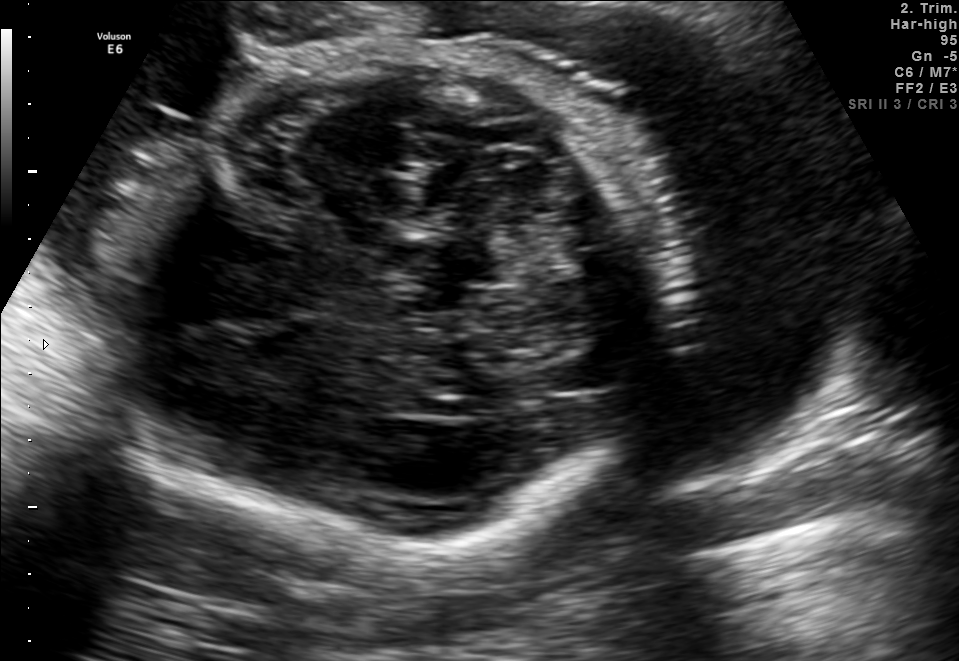
Fetal brain, trans-cerebellum plane. Locate the fetal head.

Head: [116,41,669,560]